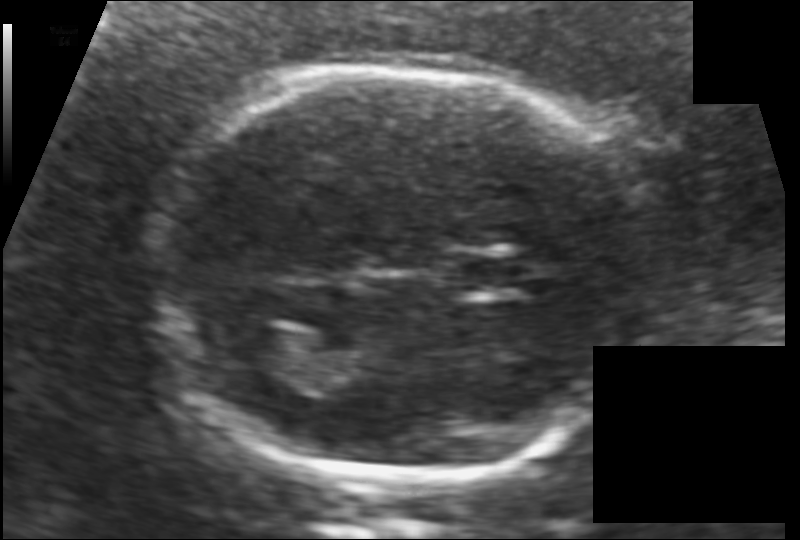
Fetal head ultrasound. Image width: 94.0 mm. Where is the cavum septum pellucidum?

CSP bounding box: [453,254,522,295]